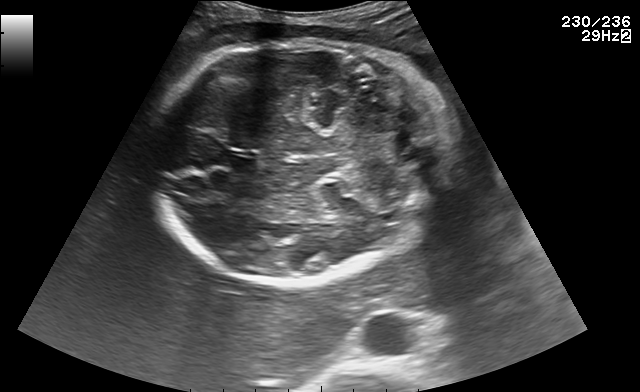
Fetal brain, trans-cerebellum plane. Locate the fetal head and, if visible, the cavum septum pellucidum (CSP) and lateral ventricle (LV). Give bounding boxes as [x1,y1,x2,y2].

Head: [150,39,444,284]
CSP: [222,153,258,174]